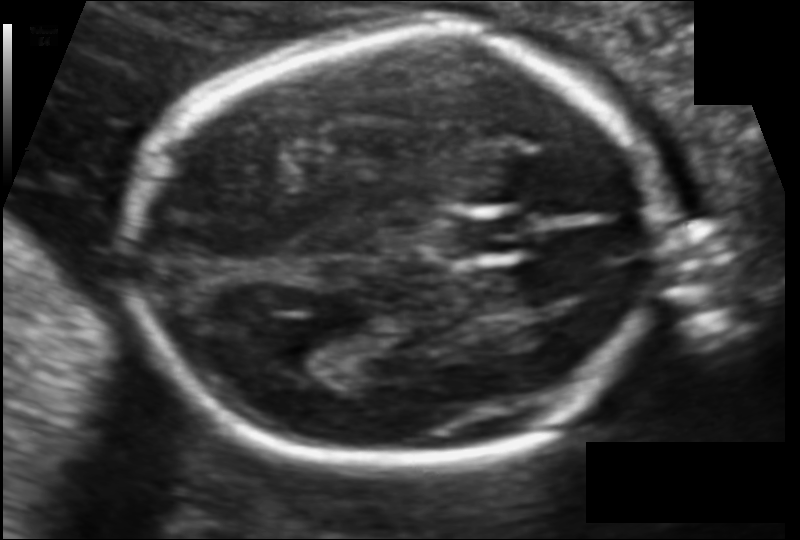
Fetal head ultrasound. Image width: 84.9 mm. Where is the cavum septum pellucidum?

CSP bounding box: [451,212,527,260]